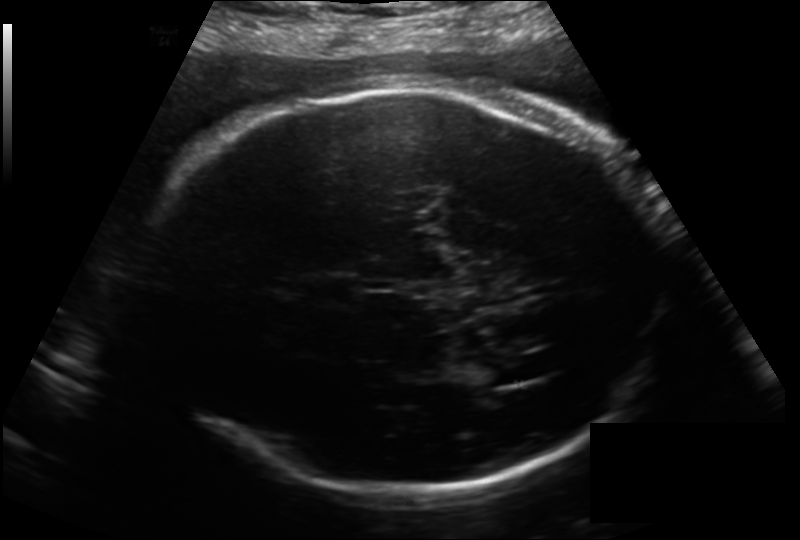
In this fetal head ultrasound, give the bounding box of the lateral ventricle. Image width: 171.3 mm.

[461,353,527,393]